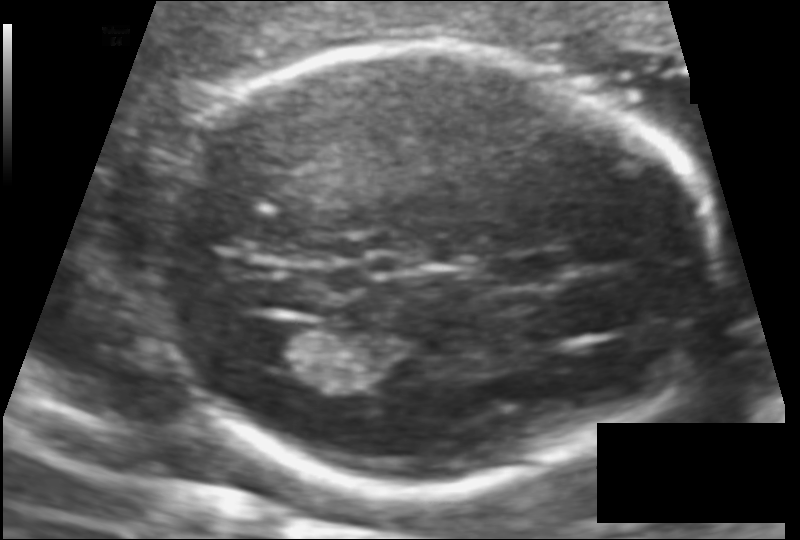
In this fetal head ultrasound, give the bounding box of the lateral ventricle. Image width: 84.7 mm.

[239,318,324,372]